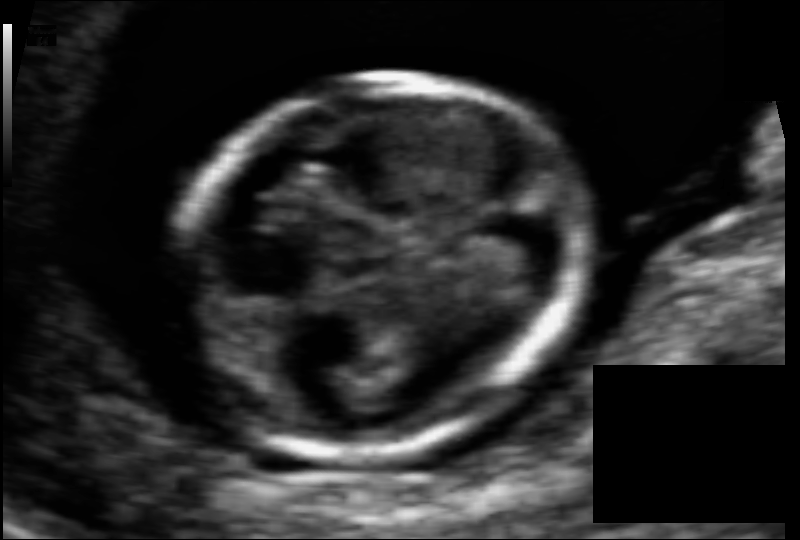
Estimate the fetal head circumference from this 2D ultrasound. Image width: 43.2 mm.

Head circumference: 69.8 mm.